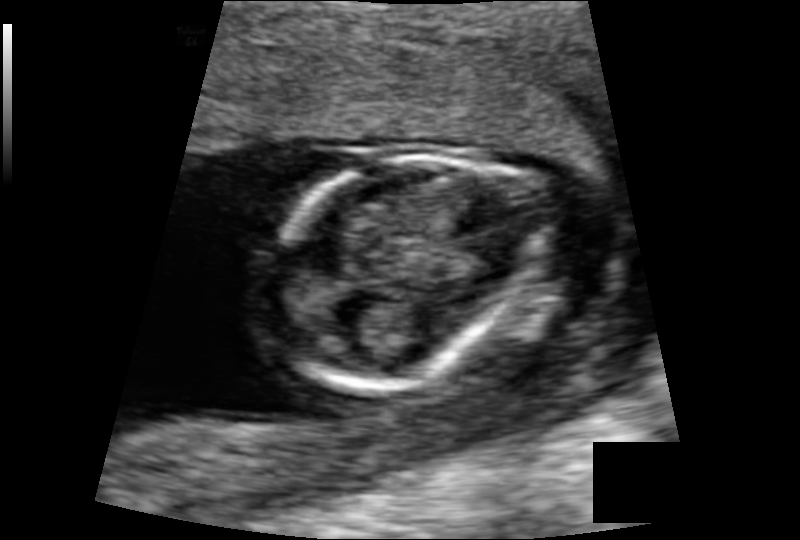
Fetal head ultrasound. Image width: 82.7 mm. Locate the fetal head and, if visible, the cavum septum pellucidum (CSP) and lateral ventricle (LV). Give bounding boxes as [x1,y1,x2,y2].

Head: [267,156,533,390]